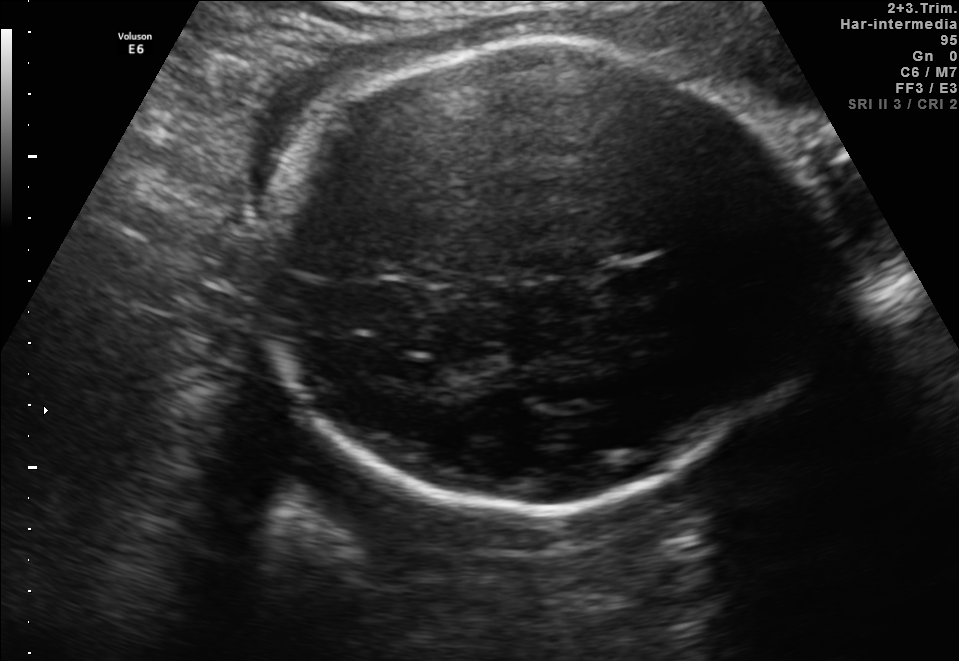
Fetal brain, trans-thalamic plane. Give [x1,y1,x2,y2] bounding boxes for each visible structure among: fetal head, CSP, LV.

Head: [247,39,820,514]
CSP: [607,255,675,300]